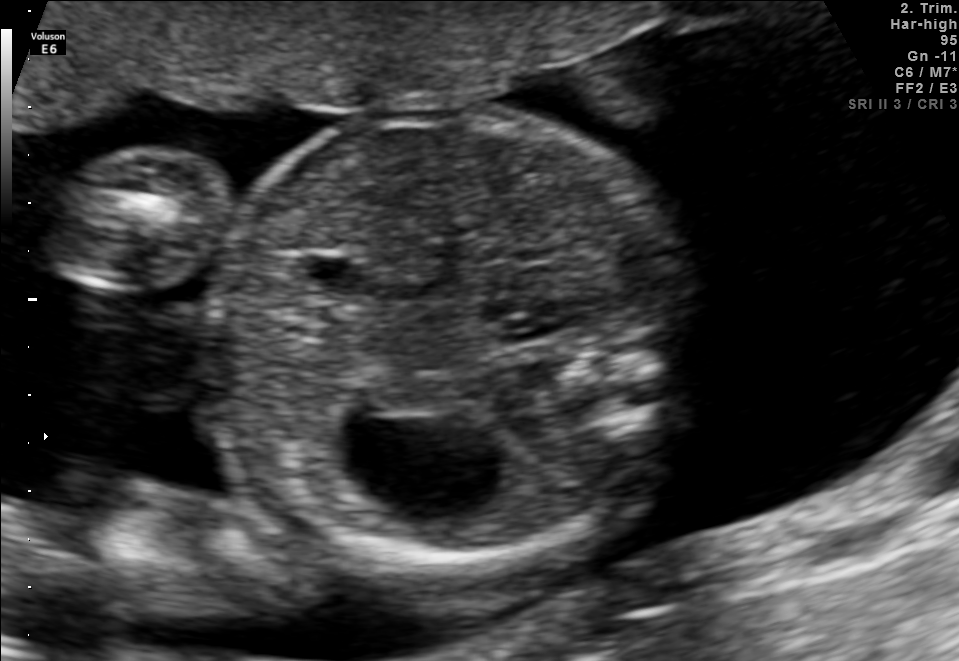
Classify this ultrasound image as one of these — fetal abdomen, fetal brain, fetal femur, fetal thorax, maternal cervix, or other. If it's fetal brain and one of the three standard brain planes (trans-thalamic, trans-cerebellum, trans-ventricular), name which.

Fetal abdomen